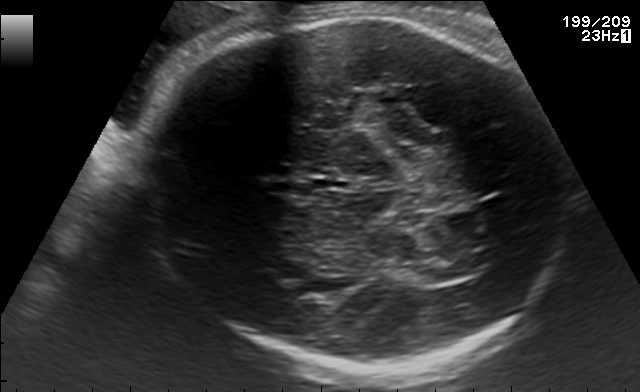
Fetal brain, trans-thalamic plane. Locate the fetal head.

Head: [146,14,565,372]